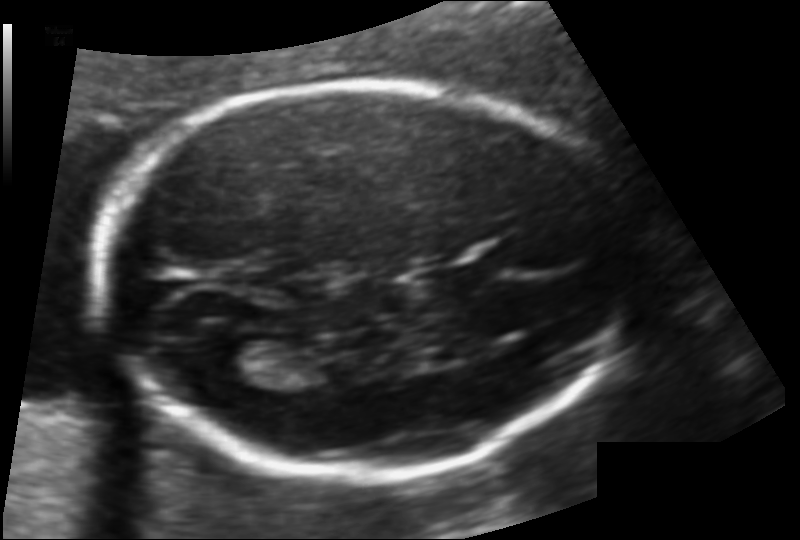
Measure the fetal head circumference shown in this ultrasound image. Image width: 93.3 mm.

Head circumference: 177.9 mm.